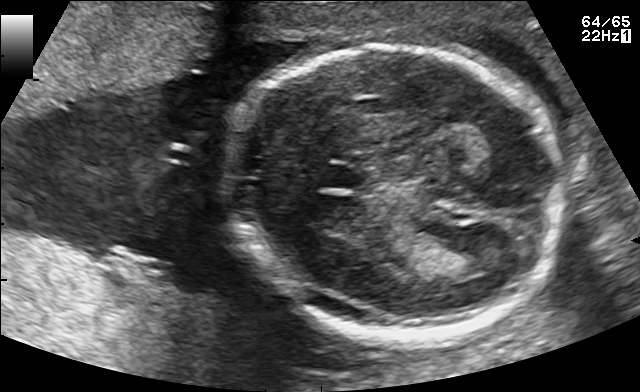
In this fetal brain, trans-thalamic plane, give the bounding box of the fetal head.

[229,44,559,342]